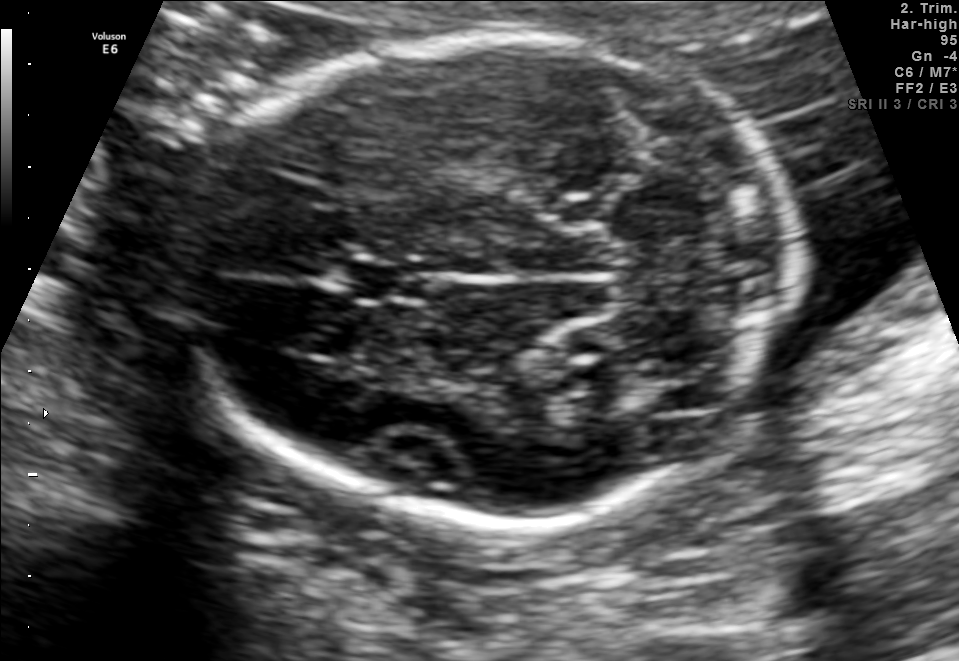
Fetal brain, trans-cerebellum plane. Locate the fetal head and, if visible, the cavum septum pellucidum (CSP) and lateral ventricle (LV). Give bounding boxes as [x1,y1,x2,y2].

Head: [184,34,799,521]
CSP: [349,259,426,304]